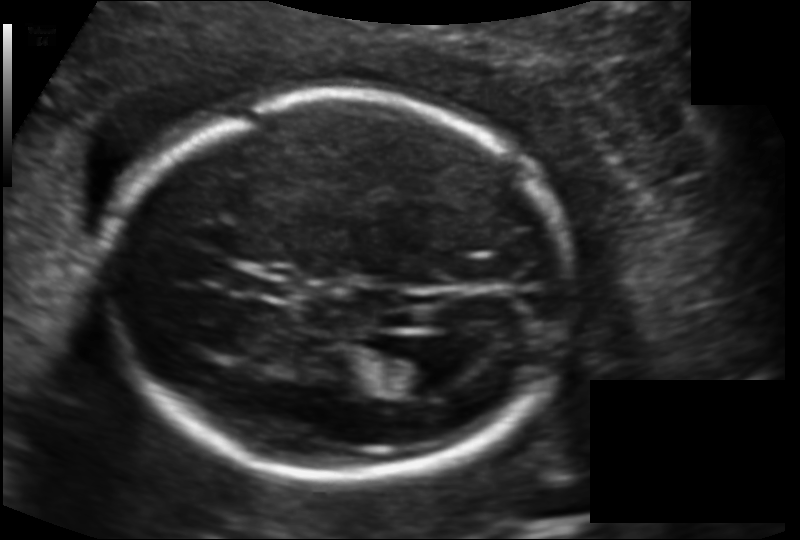
Estimate the fetal head circumference from this 2D ultrasound.

Head circumference: 183.5 mm (image width 107.3 mm).